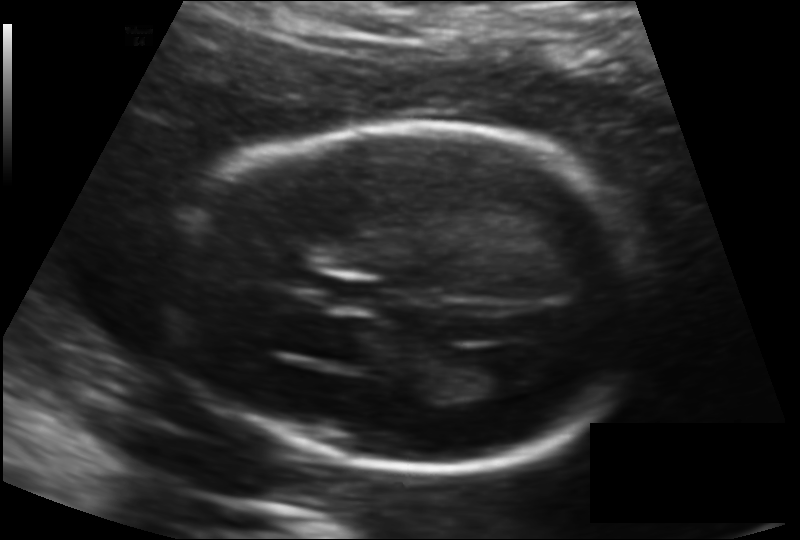
Measure the fetal head circumference shown in this ultrasound image. Image width: 108.1 mm.

Head circumference: 178.4 mm.